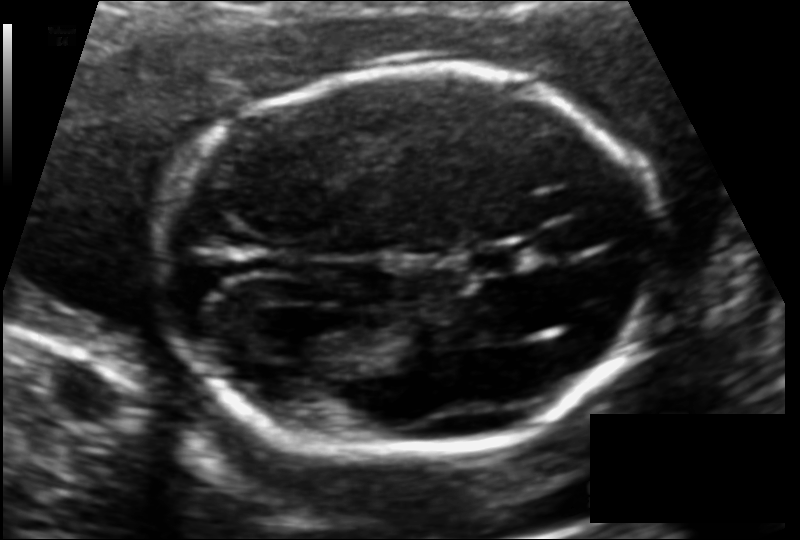
In this fetal head ultrasound, give the bounding box of the cavum septum pellucidum. Image width: 93.1 mm.

[467,243,524,275]